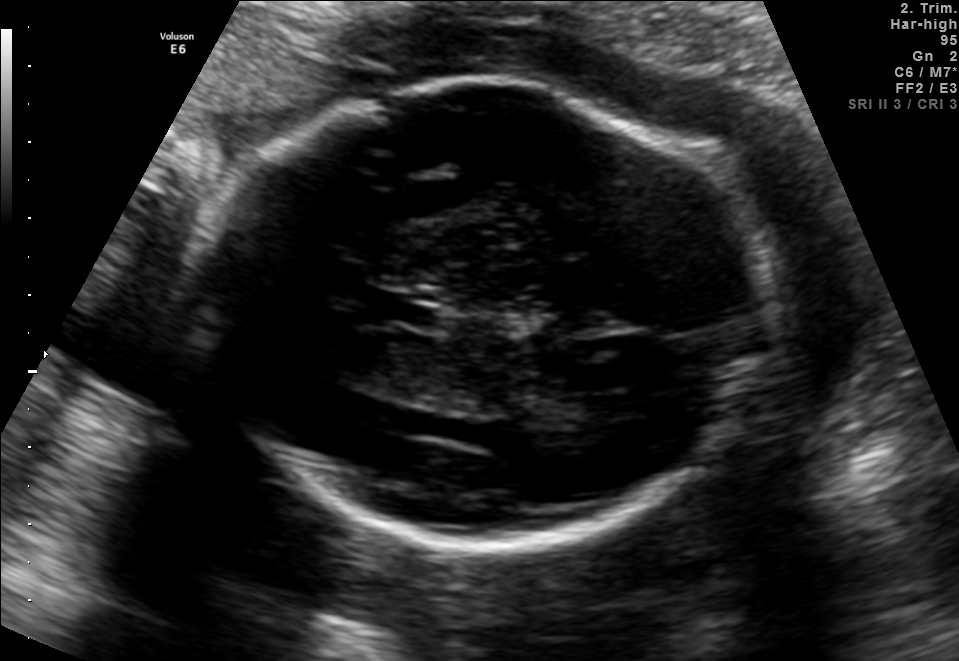
In this fetal brain, trans-thalamic plane, give the bounding box of the fetal head.

[185,85,776,556]